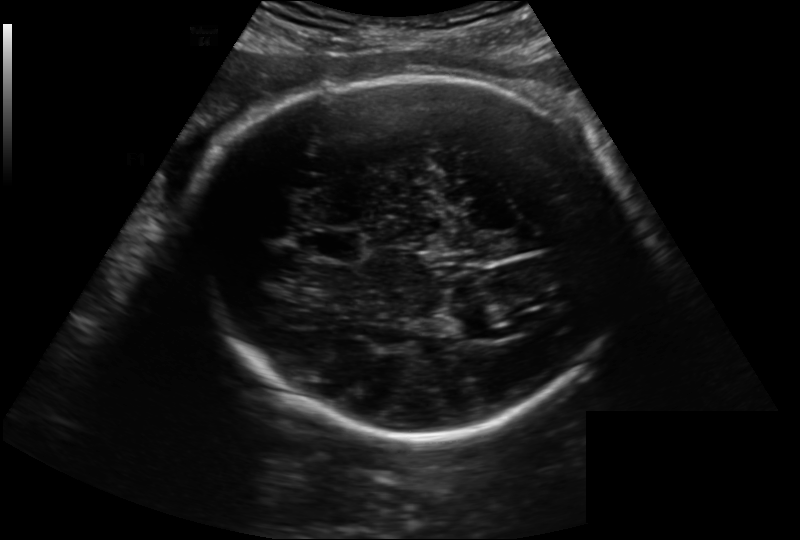
Fetal head ultrasound. Image width: 177.3 mm. Locate the cavum septum pellucidum.

CSP: [304,229,362,263]